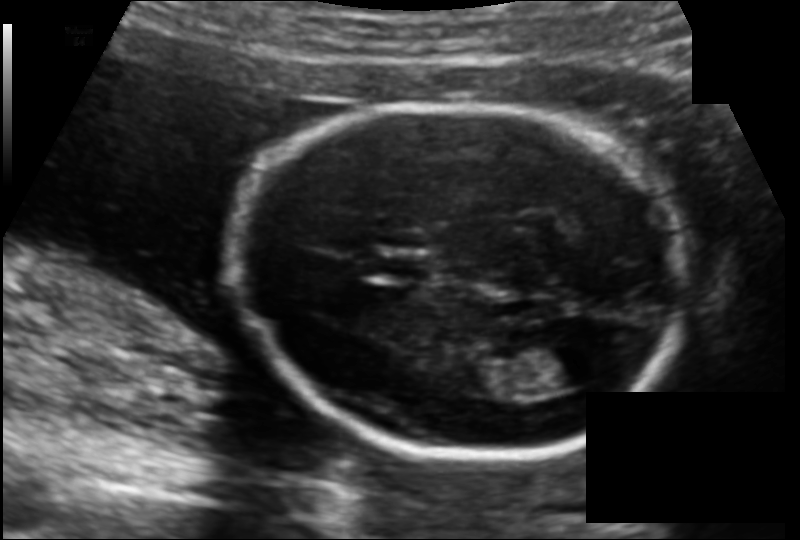
In this fetal head ultrasound, give bounding boxes for the head outline, cavum septum pellucidum (CSP), and lateral ventricle (LV), where visible. Image width: 100.4 mm.

Head: [236,103,684,455]
CSP: [378,253,433,280]
Lateral ventricle: [539,339,606,393]